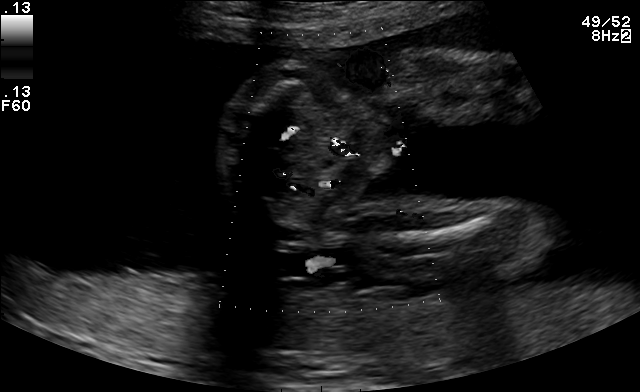
Classify this ultrasound image as one of these — fetal abdomen, fetal brain, fetal femur, fetal thorax, maternal cervix, or other. If it's fetal brain and one of the three standard brain planes (trans-thalamic, trans-cerebellum, trans-ventricular), name which.

Other